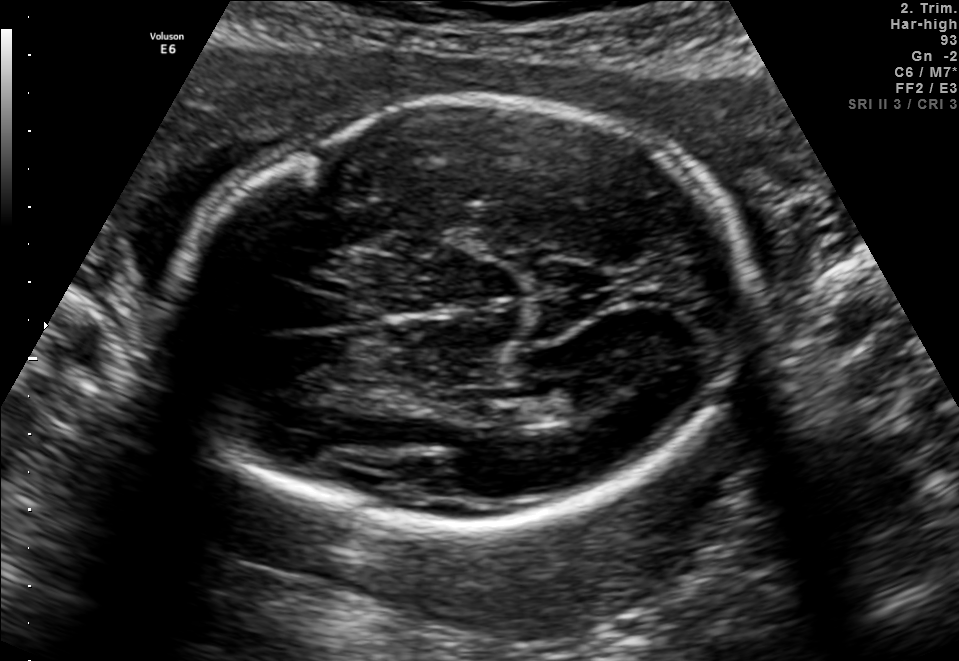
In this fetal brain, trans-thalamic plane, give the bounding box of the fetal head.

[180,102,753,519]